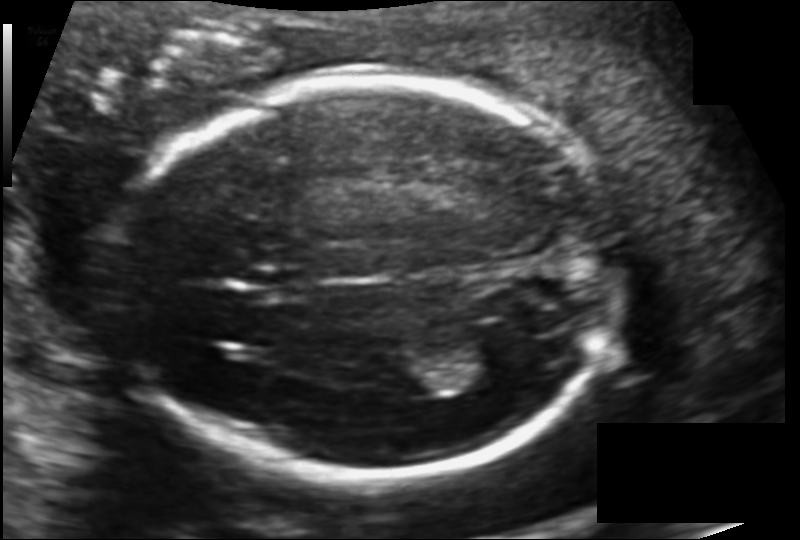
Estimate the fetal head circumference from this 2D ultrasound. Image width: 101.2 mm.

Head circumference: 184.6 mm.